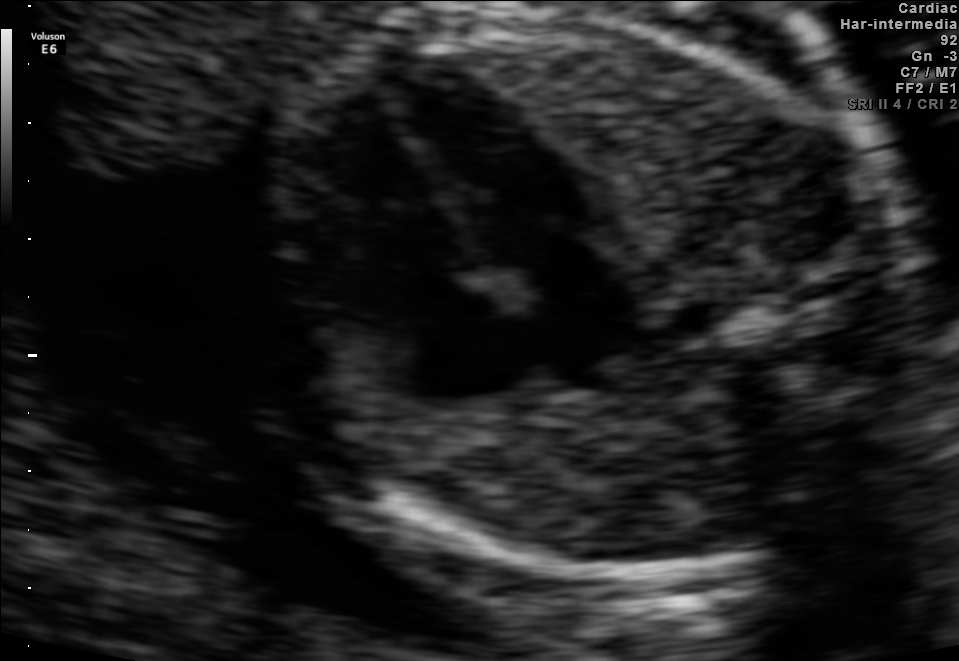
Classify this ultrasound image as one of these — fetal abdomen, fetal brain, fetal femur, fetal thorax, maternal cervix, or other. If it's fetal brain and one of the three standard brain planes (trans-thalamic, trans-cerebellum, trans-ventricular), name which.

Fetal thorax